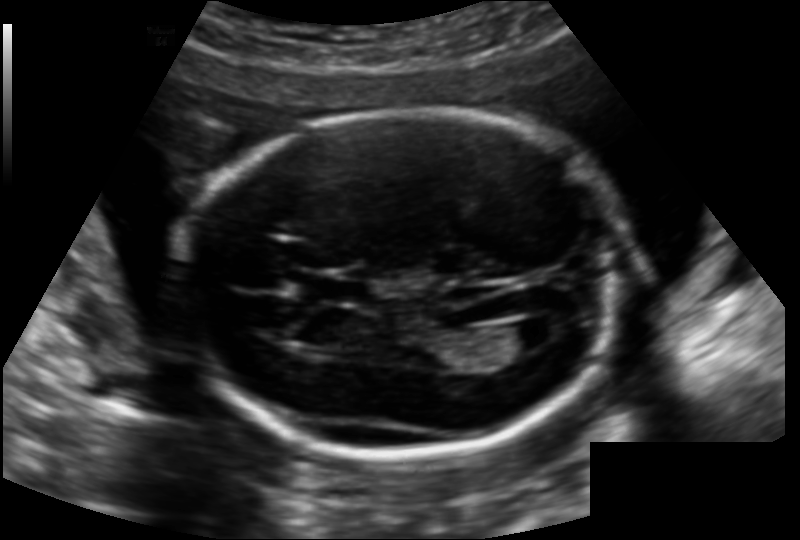
Fetal head ultrasound. Image width: 113.4 mm. Locate the cavum septum pellucidum.

CSP: [302,274,368,305]